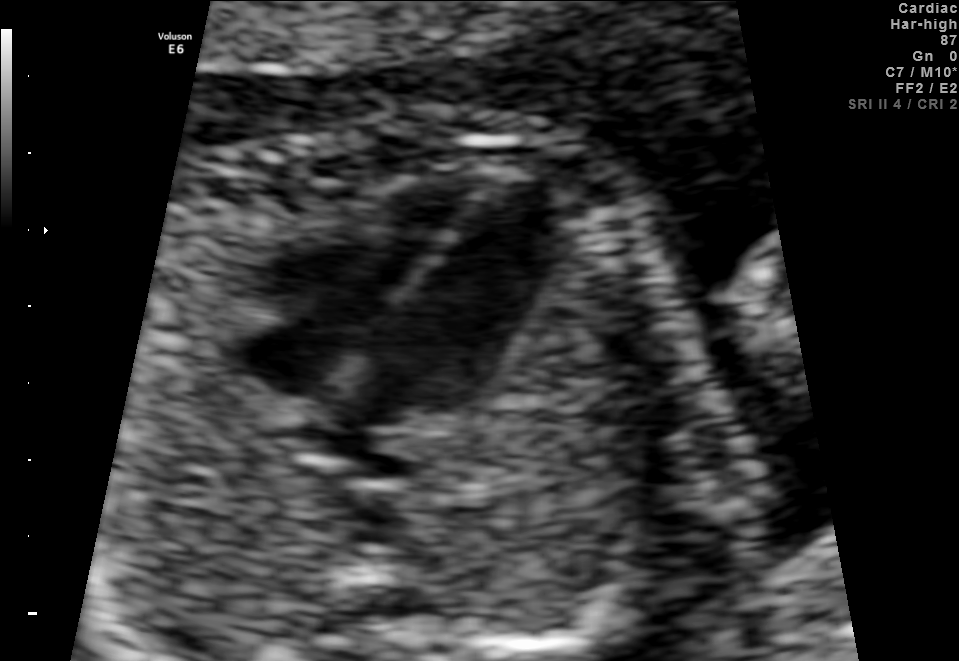
Classify this ultrasound image as one of these — fetal abdomen, fetal brain, fetal femur, fetal thorax, maternal cervix, or other. If it's fetal brain and one of the three standard brain planes (trans-thalamic, trans-cerebellum, trans-ventricular), name which.

Fetal thorax